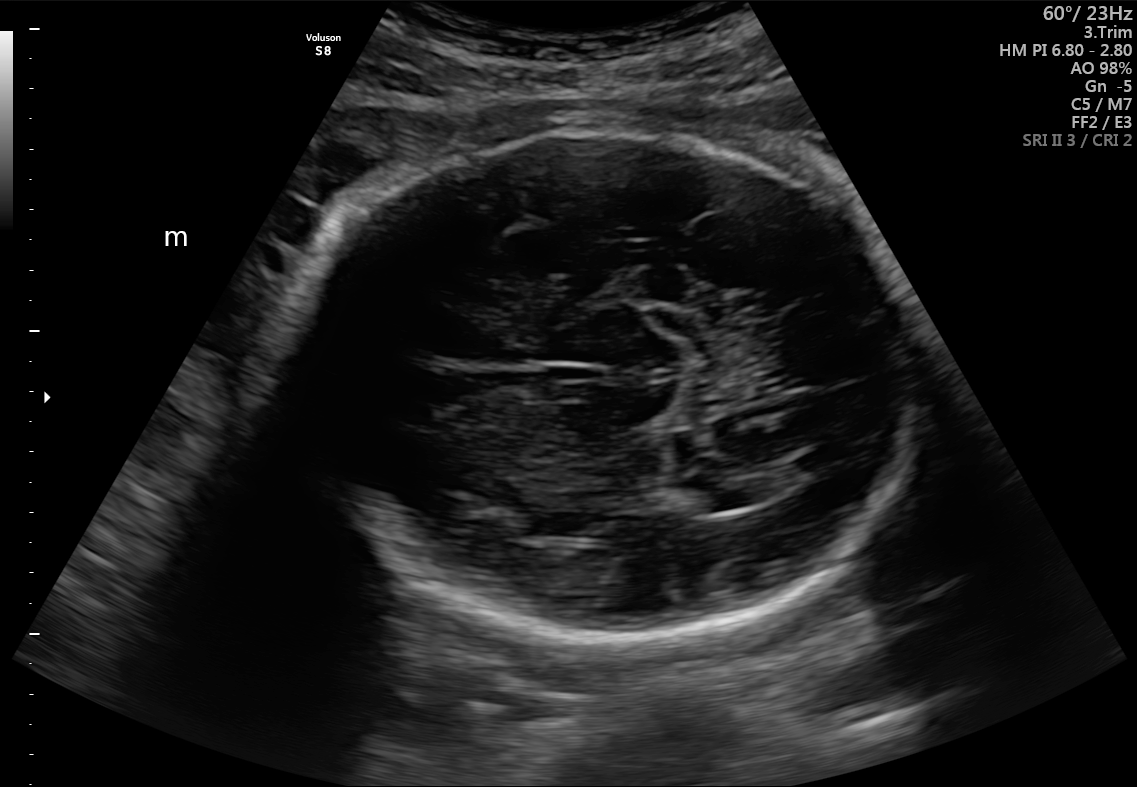
Fetal brain, trans-thalamic plane. Locate the lateral ventricle.

Lateral ventricle: [684,465,767,519]